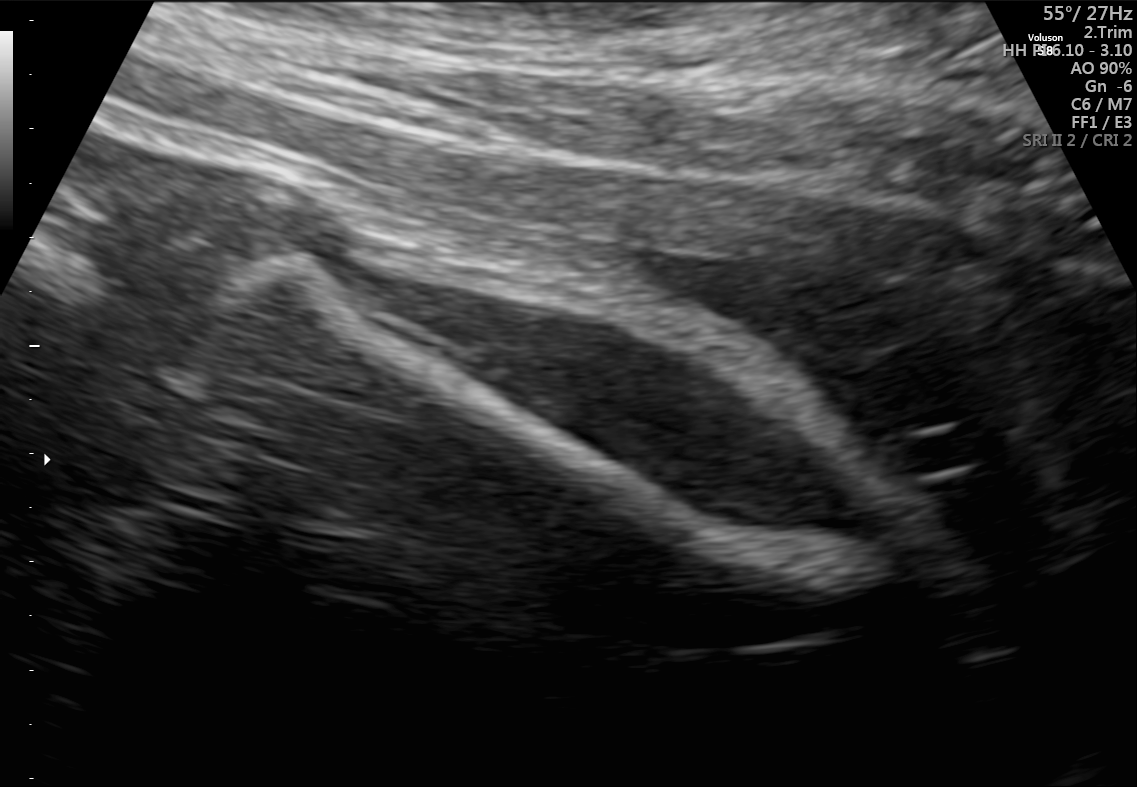
This is a 2D ultrasound frame. Does it show fetal abdomen, fetal brain, fetal femur, fetal thorax, maternal cervix, or other? If it's fetal brain and one of the three standard brain planes (trans-thalamic, trans-cerebellum, trans-ventricular), name which.

Fetal femur